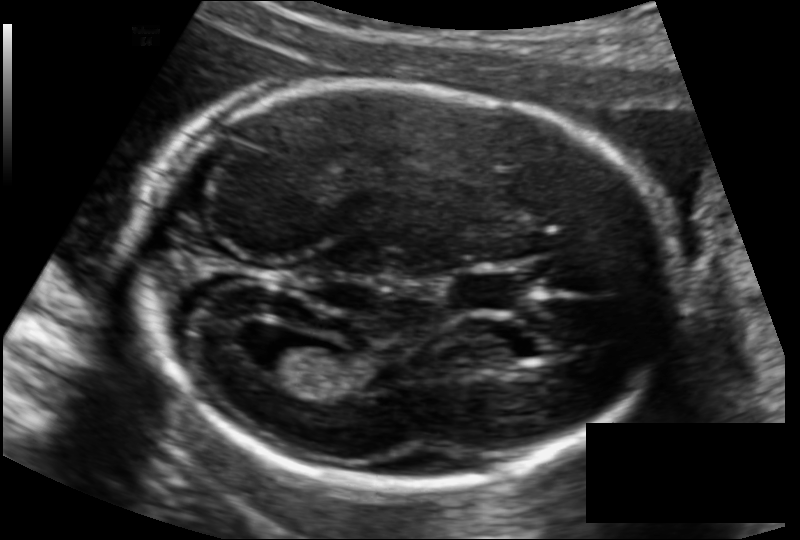
Fetal head ultrasound. Image width: 97.7 mm. Locate the cavum septum pellucidum.

CSP: [453,273,520,311]